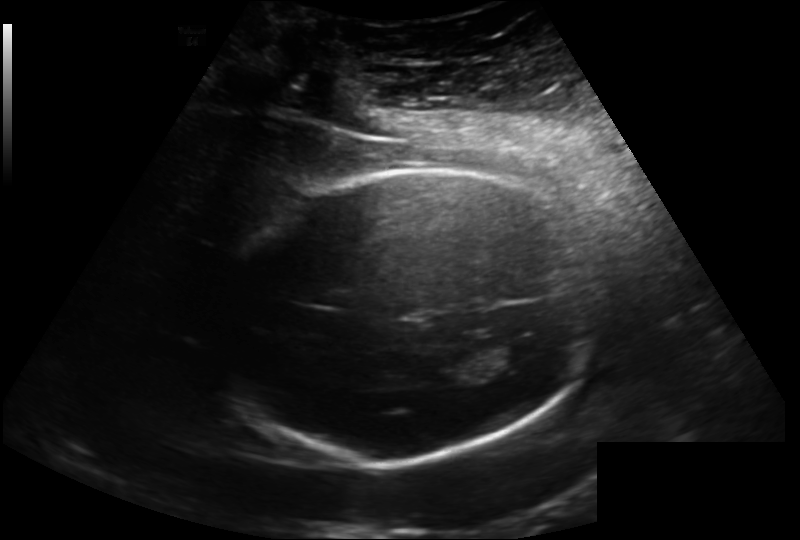
In this fetal head ultrasound, give the bounding box of the fetal head. Image width: 161.6 mm.

[208,171,606,461]